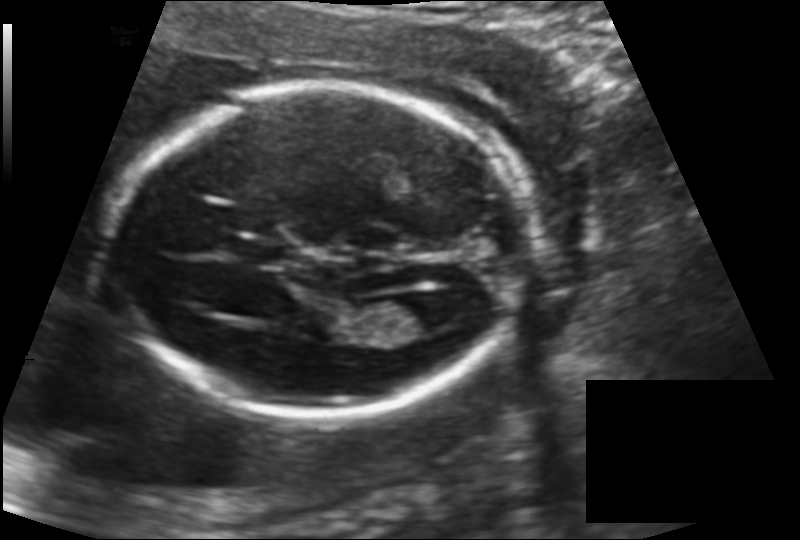
Fetal head ultrasound. Image width: 113.5 mm. Where is the lateral ventricle?

Lateral ventricle bounding box: [382,288,454,337]